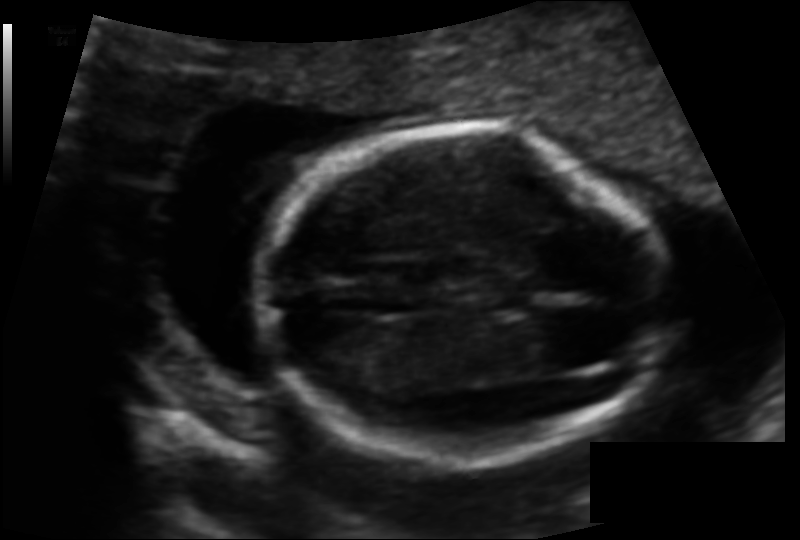
What is the fetal head circumference? Image width is 81.7 mm.

123.5 mm